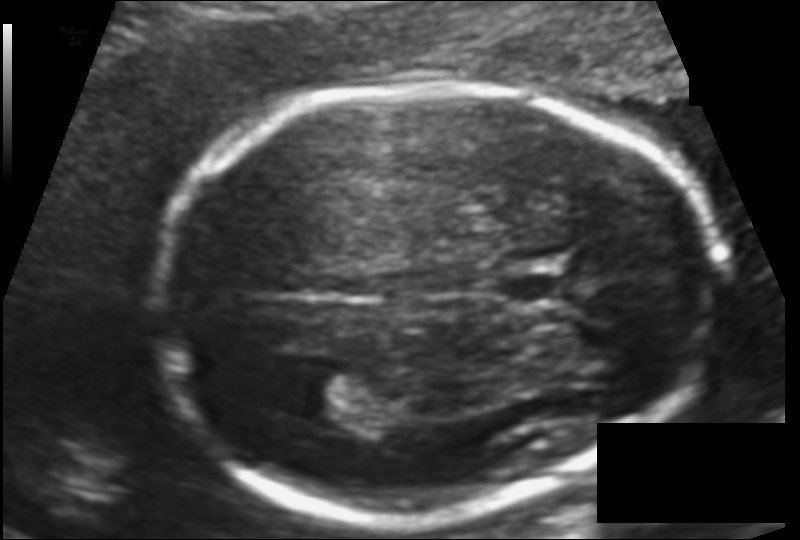
In this fetal head ultrasound, give bounding boxes for the head outline, cavum septum pellucidum (CSP), and lateral ventricle (LV), where visible. Image width: 87.8 mm.

Head: [152,84,717,521]
CSP: [501,269,574,307]
Lateral ventricle: [282,365,367,423]